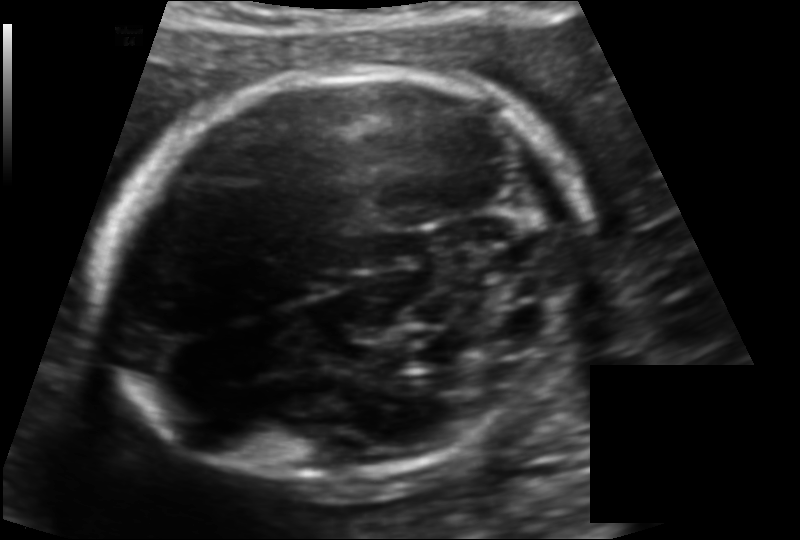
What is the fetal head circumference? Image width is 100.1 mm.

183.6 mm